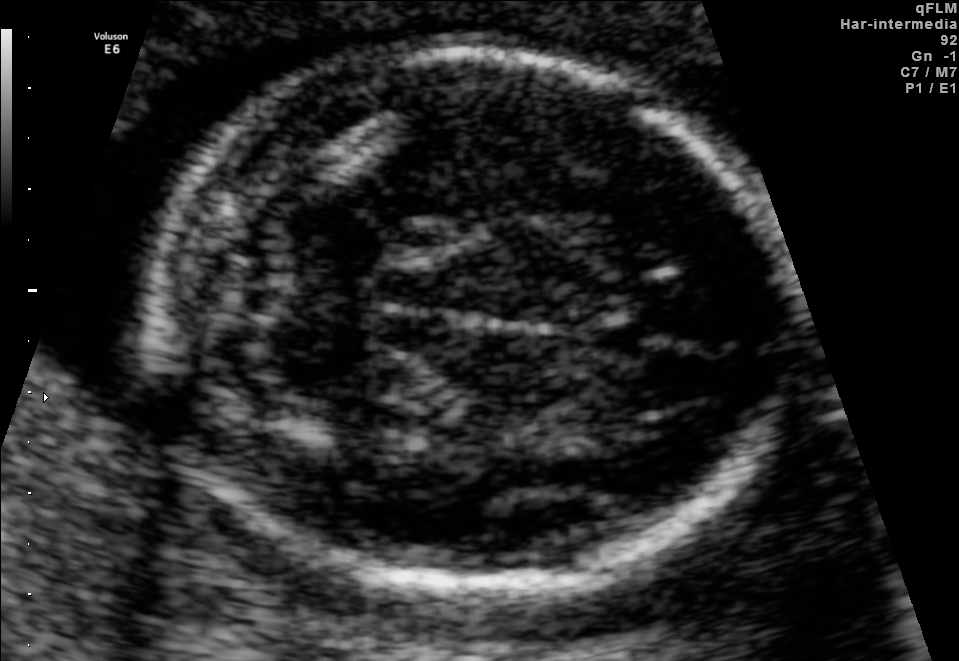
Fetal brain, trans-cerebellum plane. Give [x1,y1,x2,y2] bounding boxes for each visible structure among: fetal head, CSP, LV.

Head: [154,47,799,600]